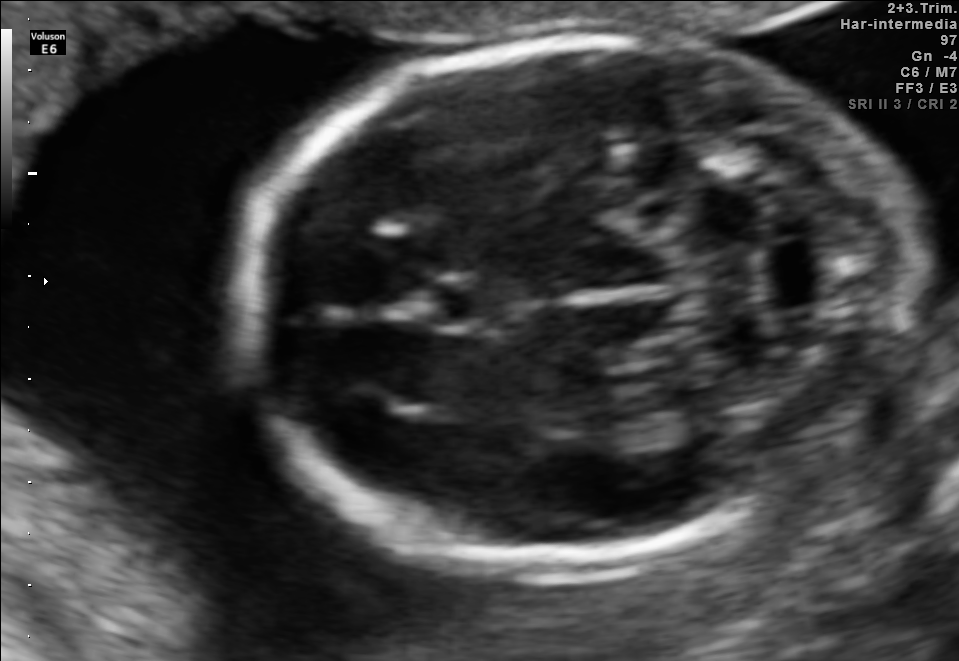
Classify this ultrasound image as one of these — fetal abdomen, fetal brain, fetal femur, fetal thorax, maternal cervix, or other. If it's fetal brain and one of the three standard brain planes (trans-thalamic, trans-cerebellum, trans-ventricular), name which.

Fetal brain (trans-cerebellum plane)